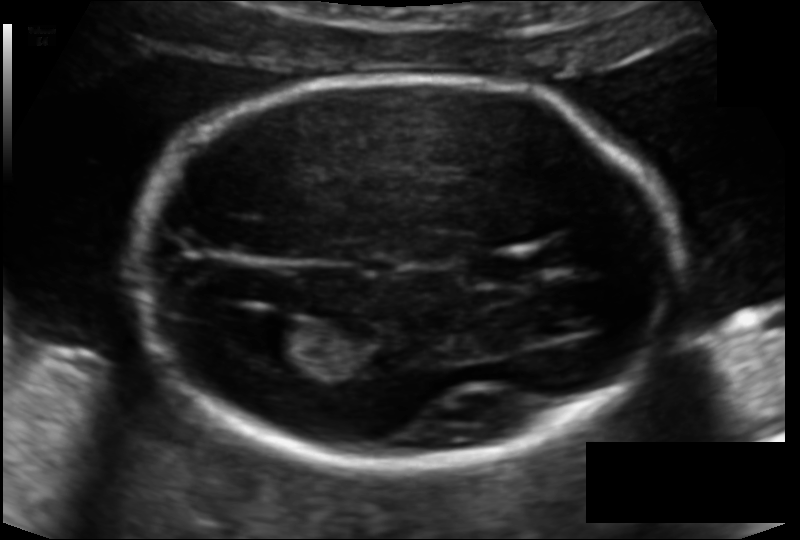
Fetal head ultrasound. Image width: 95.2 mm. Where is the fetal head?

Head bounding box: [128,76,681,462]